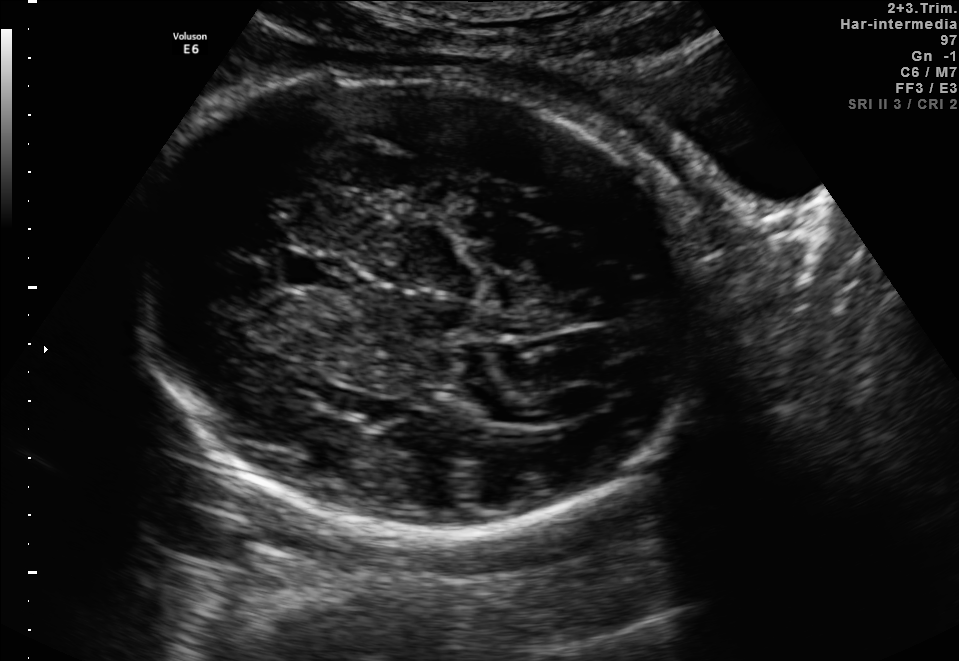
Fetal brain, trans-thalamic plane. Locate the fetal head and, if visible, the cavum septum pellucidum (CSP) and lateral ventricle (LV). Give bounding boxes as [x1,y1,x2,y2].

Head: [122,60,701,535]
CSP: [280,253,345,289]
Lateral ventricle: [544,375,613,426]